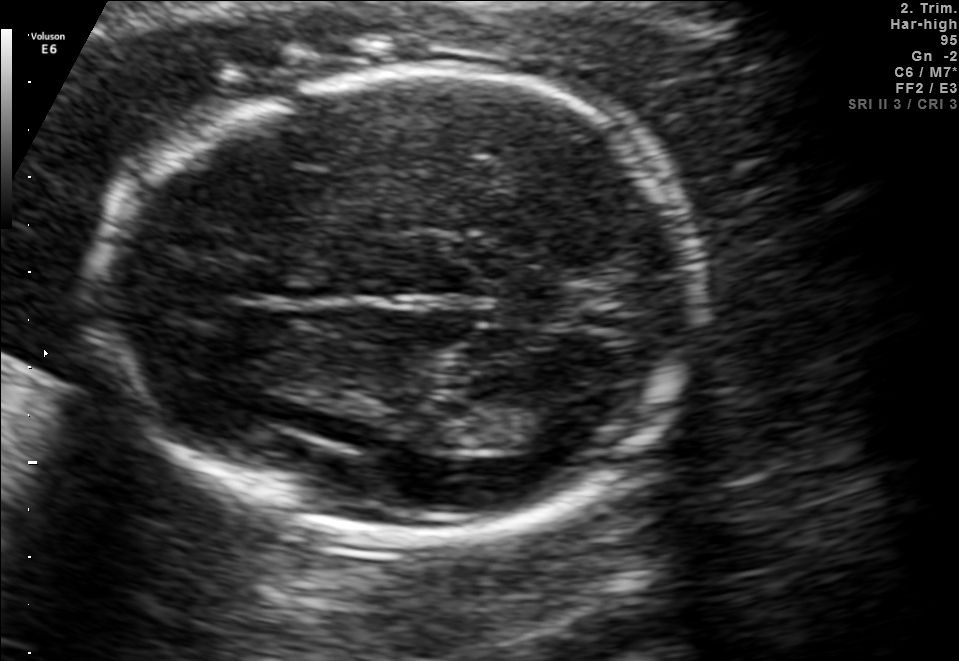
Fetal brain, trans-thalamic plane. Give [x1,y1,x2,y2] bounding boxes for each visible structure among: fetal head, CSP, LV.

Head: [117,68,700,531]
Lateral ventricle: [492,400,586,455]